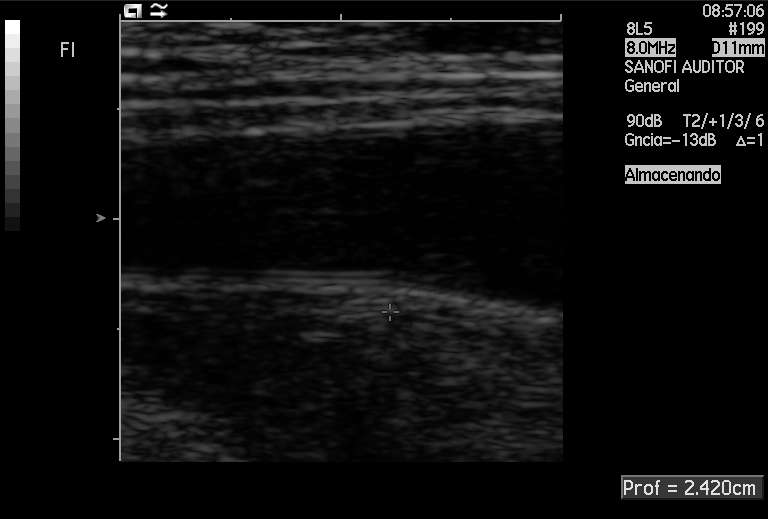
Classify this ultrasound image as one of these — fetal abdomen, fetal brain, fetal femur, fetal thorax, maternal cervix, or other. If it's fetal brain and one of the three standard brain planes (trans-thalamic, trans-cerebellum, trans-ventricular), name which.

Other